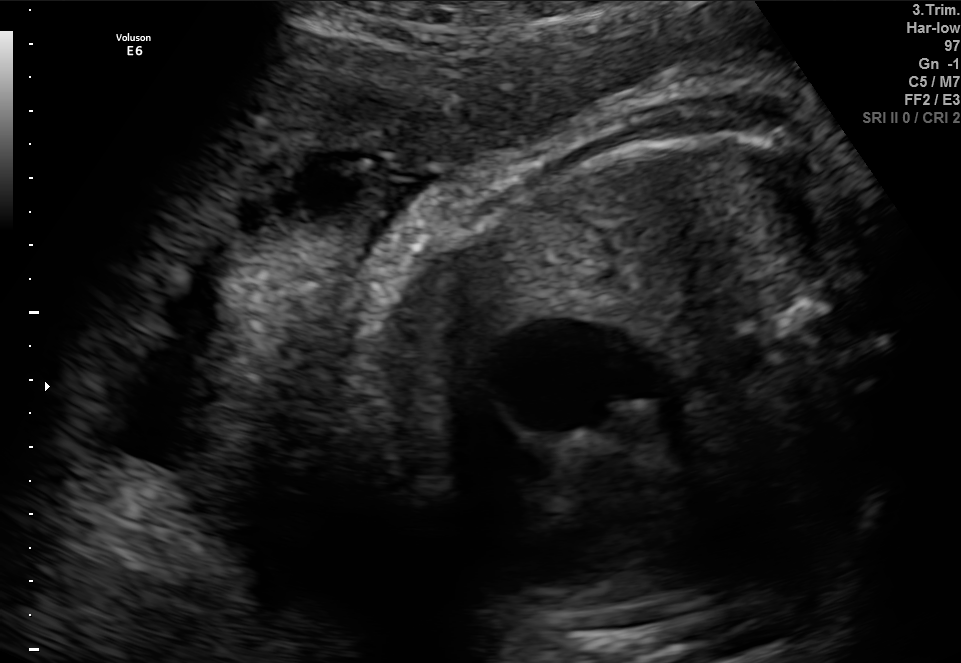
Classify this ultrasound image as one of these — fetal abdomen, fetal brain, fetal femur, fetal thorax, maternal cervix, or other. If it's fetal brain and one of the three standard brain planes (trans-thalamic, trans-cerebellum, trans-ventricular), name which.

Other